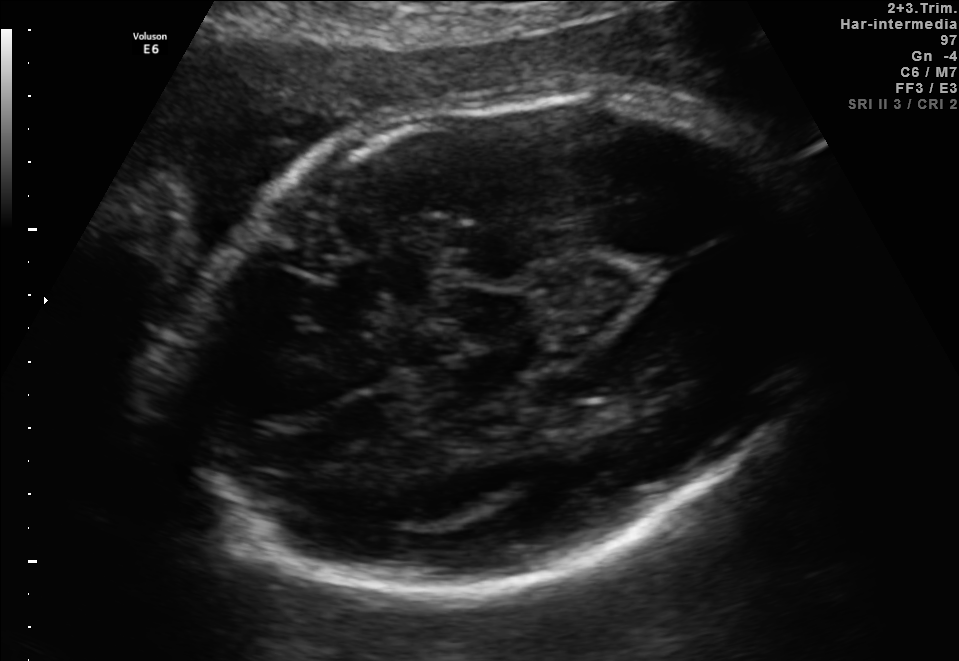
Fetal brain, trans-thalamic plane. Locate the fetal head and, if visible, the cavum septum pellucidum (CSP) and lateral ventricle (LV). Give bounding boxes as [x1,y1,x2,y2].

Head: [174,91,819,590]